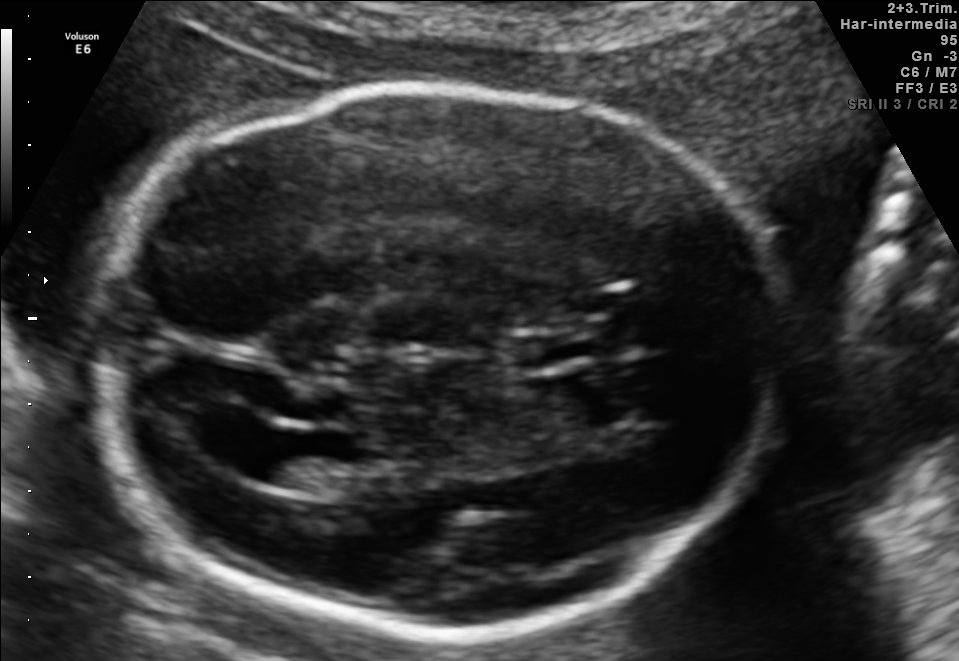
Fetal brain, trans-ventricular plane. Locate the lateral ventricle.

Lateral ventricle: [198,405,307,491]